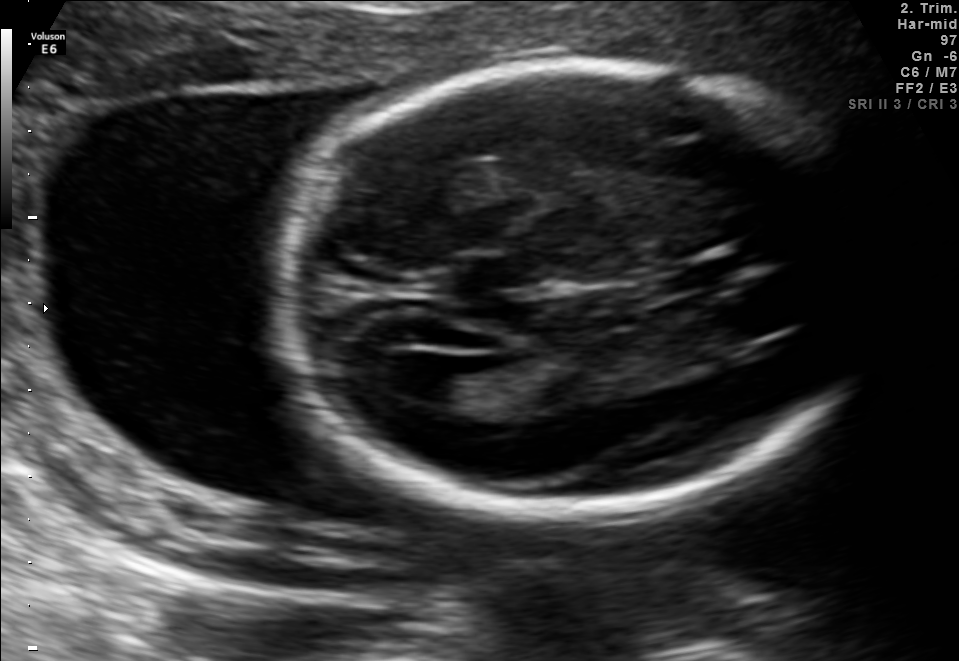
Fetal brain, trans-ventricular plane. Locate the lateral ventricle.

Lateral ventricle: [379,348,463,404]